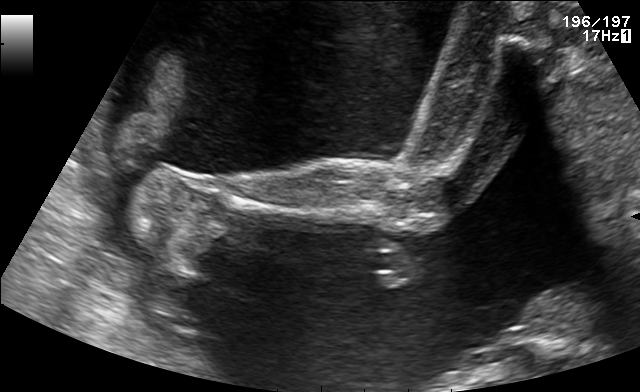
This is a 2D ultrasound frame. Does it show fetal abdomen, fetal brain, fetal femur, fetal thorax, maternal cervix, or other? If it's fetal brain and one of the three standard brain planes (trans-thalamic, trans-cerebellum, trans-ventricular), name which.

Fetal femur